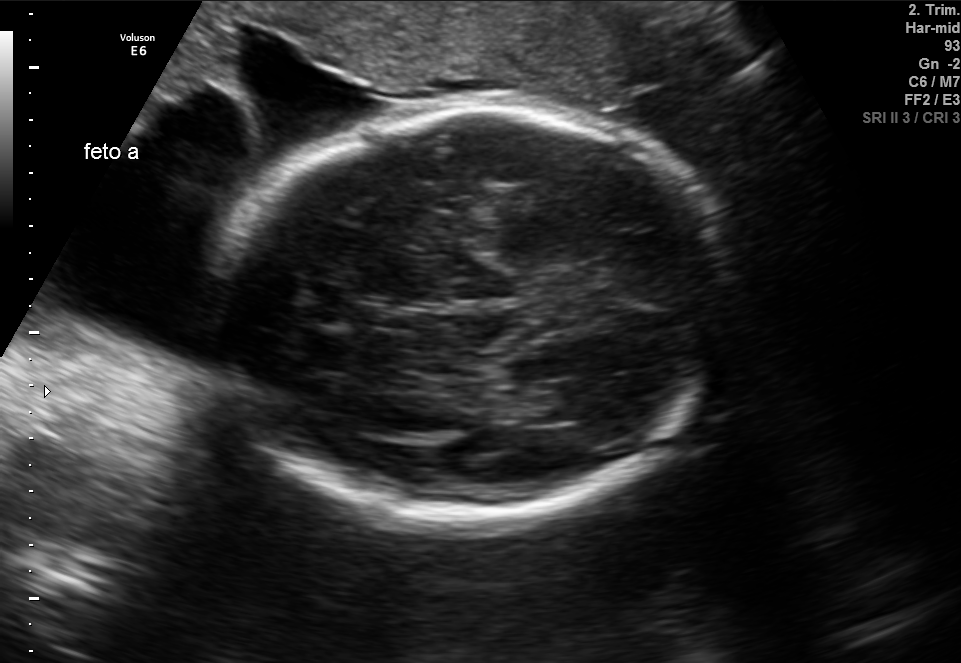
Fetal brain, trans-thalamic plane. Where is the fetal head?

Head bounding box: [219,108,728,513]